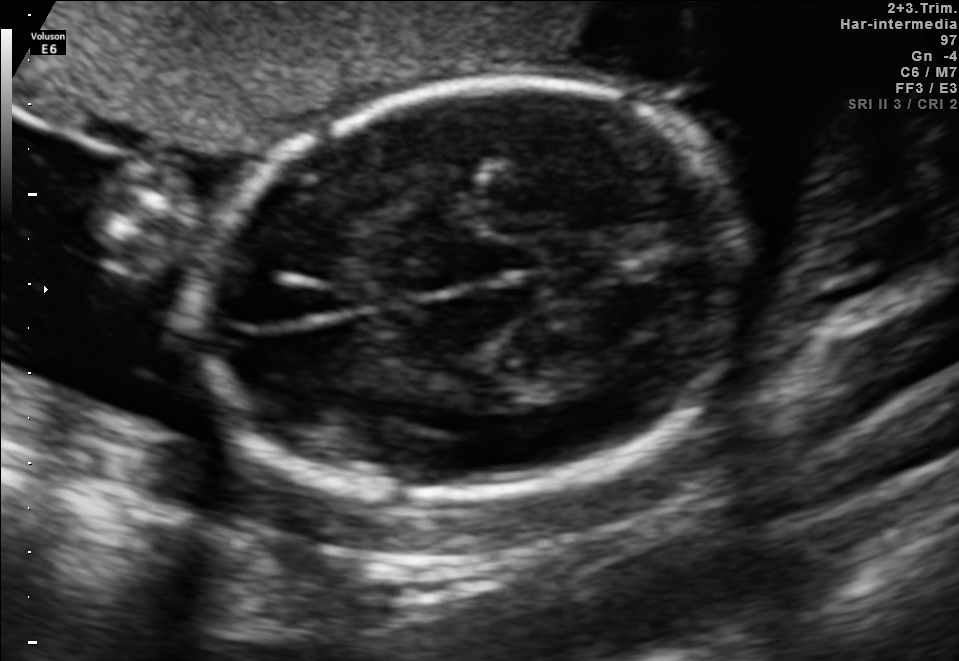
In this fetal brain, trans-thalamic plane, give bounding boxes for the head outline, cavum septum pellucidum (CSP), and lateral ventricle (LV), where visible.

Head: [193,80,752,495]